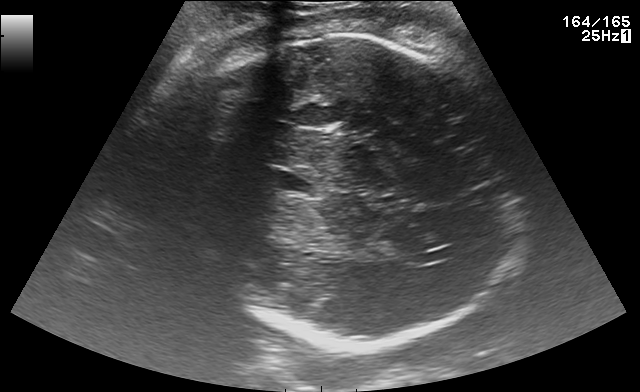
Fetal brain, trans-thalamic plane. Locate the fetal head.

Head: [190,36,516,346]